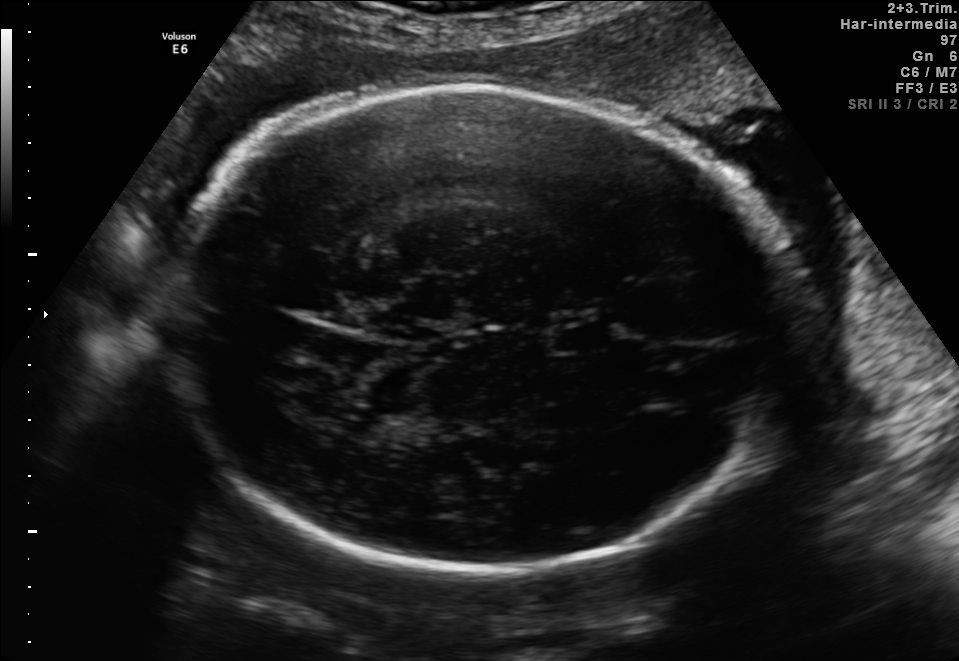
Fetal brain, trans-thalamic plane. Where is the fetal head?

Head bounding box: [174,84,801,575]